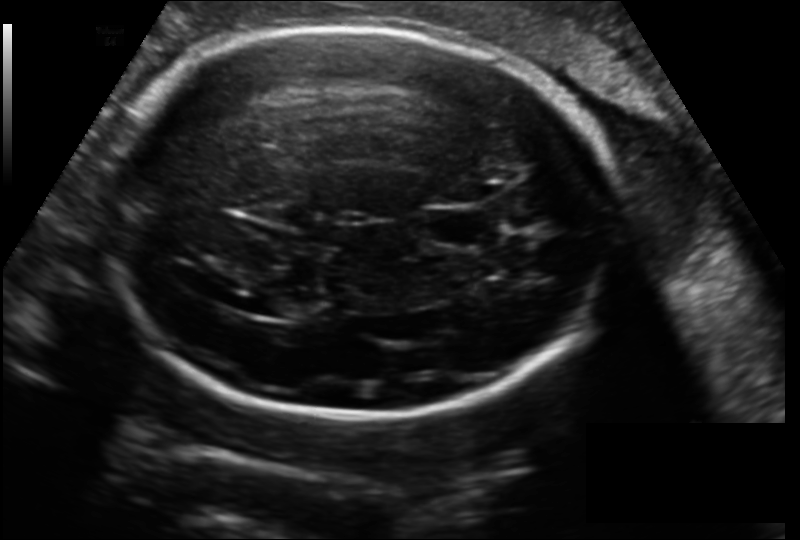
Fetal head ultrasound. Image width: 142.1 mm. Where is the cavum septum pellucidum?

CSP bounding box: [424,207,486,247]